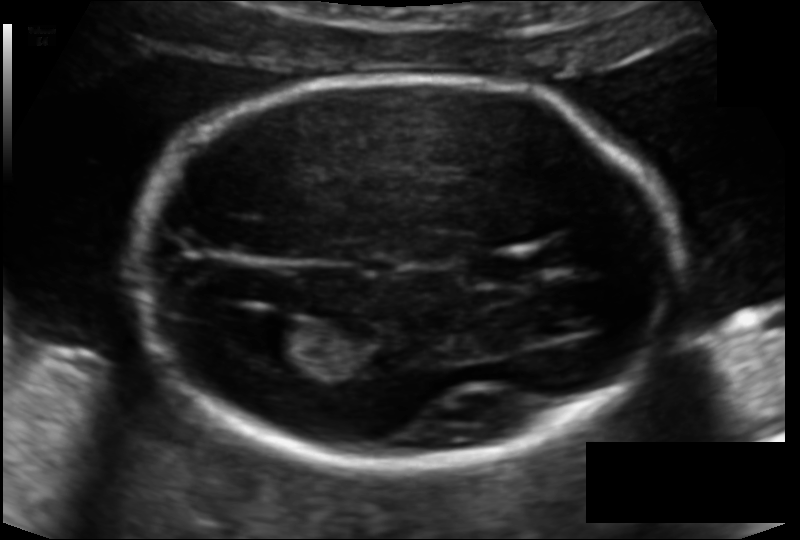
Fetal head ultrasound. Image width: 95.2 mm. Locate the cavum septum pellucidum.

CSP: [466,246,547,290]